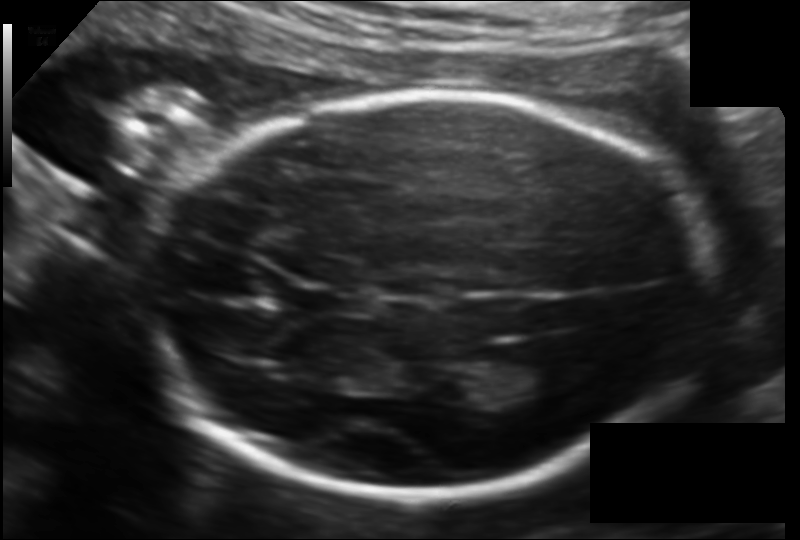
Fetal head ultrasound. Image width: 103.8 mm. Where is the cavum septum pellucidum?

CSP bounding box: [288,283,348,318]